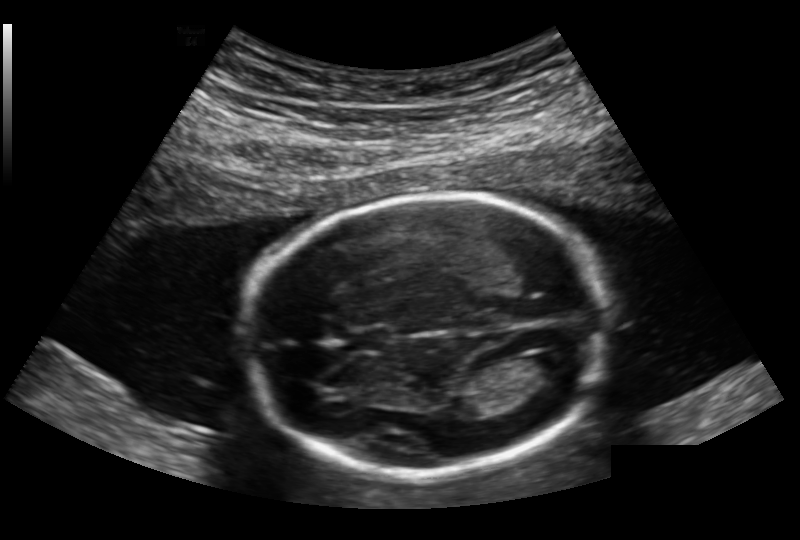
From this fetal ultrasound, estimate the head circumference (image width 134.4 mm).

Head circumference: 180.6 mm.